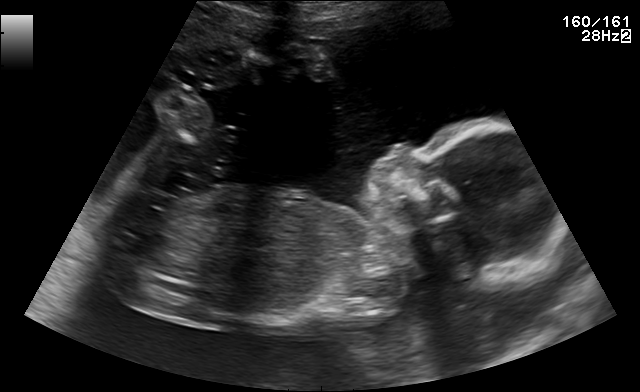
Which standard ultrasound plane is shown: fetal abdomen, fetal brain, fetal femur, fetal thorax, maternal cervix, or other? If it's fetal brain and one of the three standard brain planes (trans-thalamic, trans-cerebellum, trans-ventricular), name which.

Other